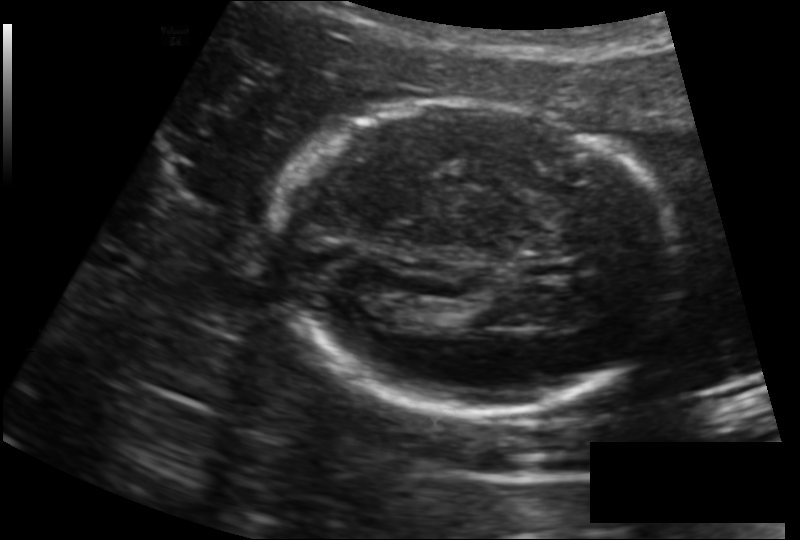
Fetal head ultrasound. Image width: 125.2 mm. Give [x1,y1,x2,y2] bounding boxes for each visible structure among: fetal head, CSP, LV.

Head: [275,105,673,413]